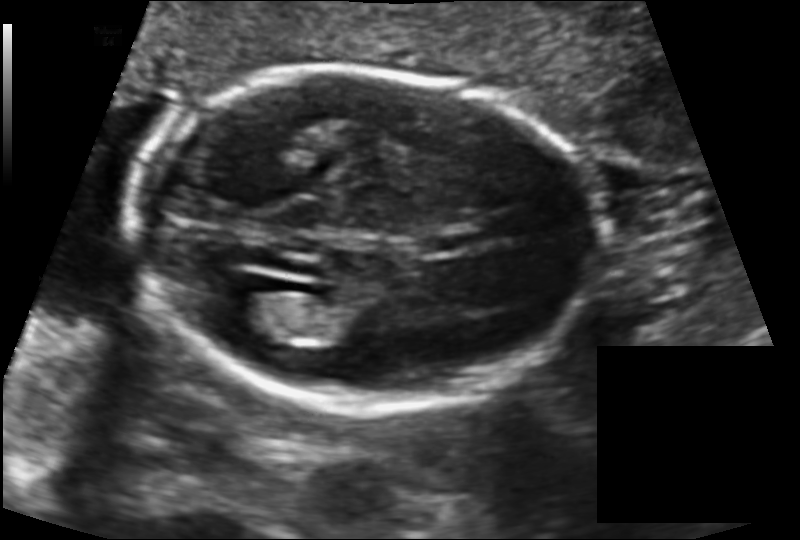
Fetal head ultrasound. Image width: 105.0 mm. Locate the lateral ventricle.

Lateral ventricle: [220,294,293,340]